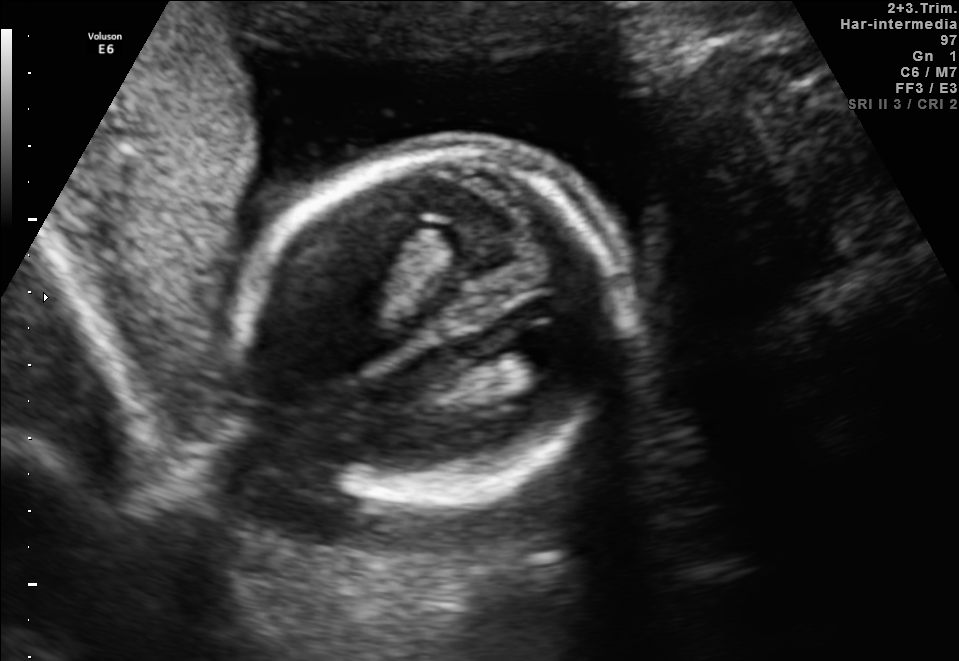
Fetal brain, trans-ventricular plane. Give [x1,y1,x2,y2] bounding boxes for each visible structure among: fetal head, CSP, LV.

Head: [228,134,653,513]
Lateral ventricle: [494,317,576,389]